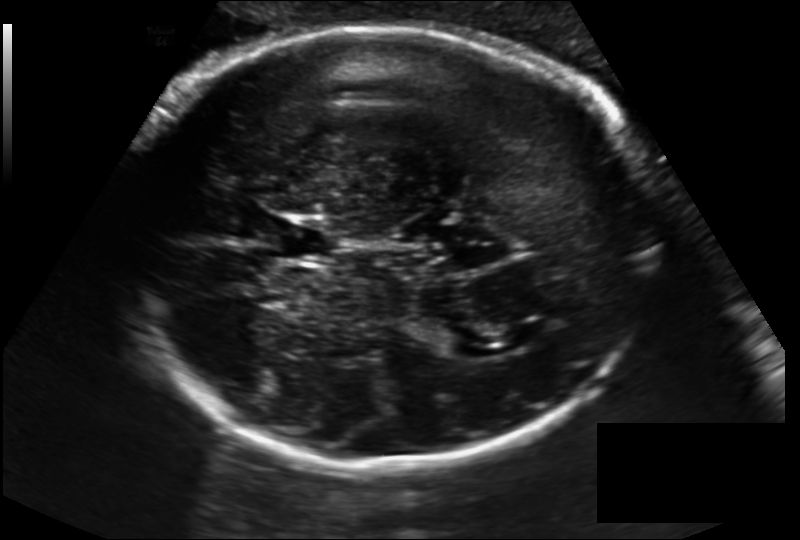
Fetal head ultrasound. Image width: 155.1 mm. Locate the cavum septum pellucidum.

CSP: [260,215,332,264]